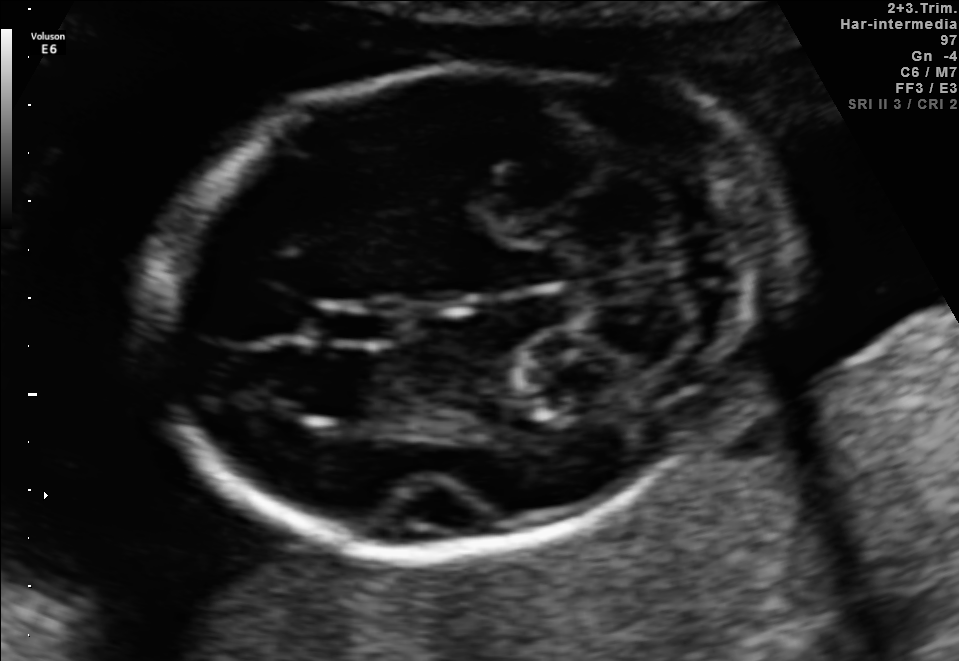
In this fetal brain, trans-cerebellum plane, give bounding boxes for the head outline, cavum septum pellucidum (CSP), and lateral ventricle (LV), where visible.

Head: [149,61,798,550]
CSP: [320,306,395,343]